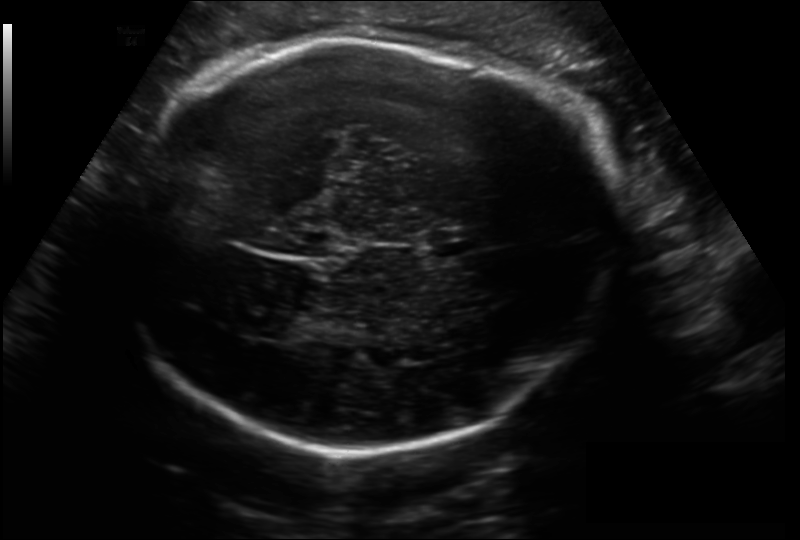
Fetal head ultrasound. Image width: 164.9 mm. Where is the lateral ventricle?

Lateral ventricle bounding box: [224,300,292,341]